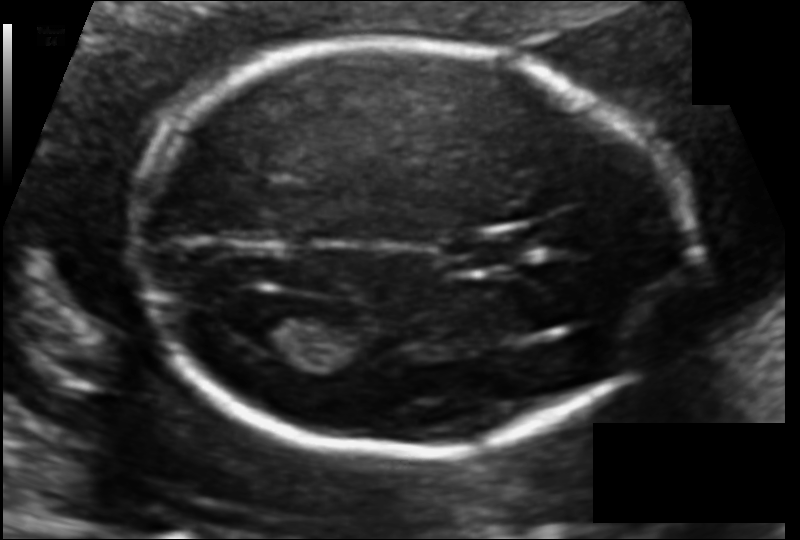
Fetal head ultrasound. Image width: 84.8 mm. Where is the lateral ventricle?

Lateral ventricle bounding box: [240,297,331,367]